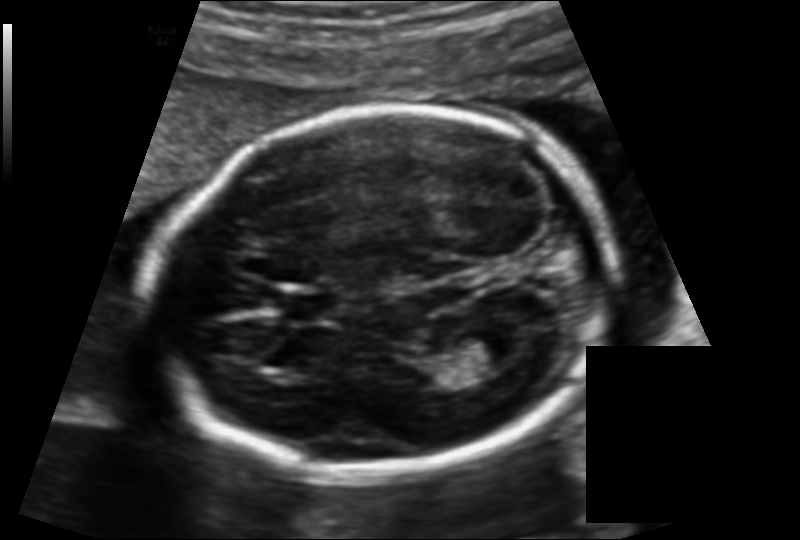
In this fetal head ultrasound, give the bounding box of the lateral ventricle. Image width: 104.7 mm.

[450,315,530,382]